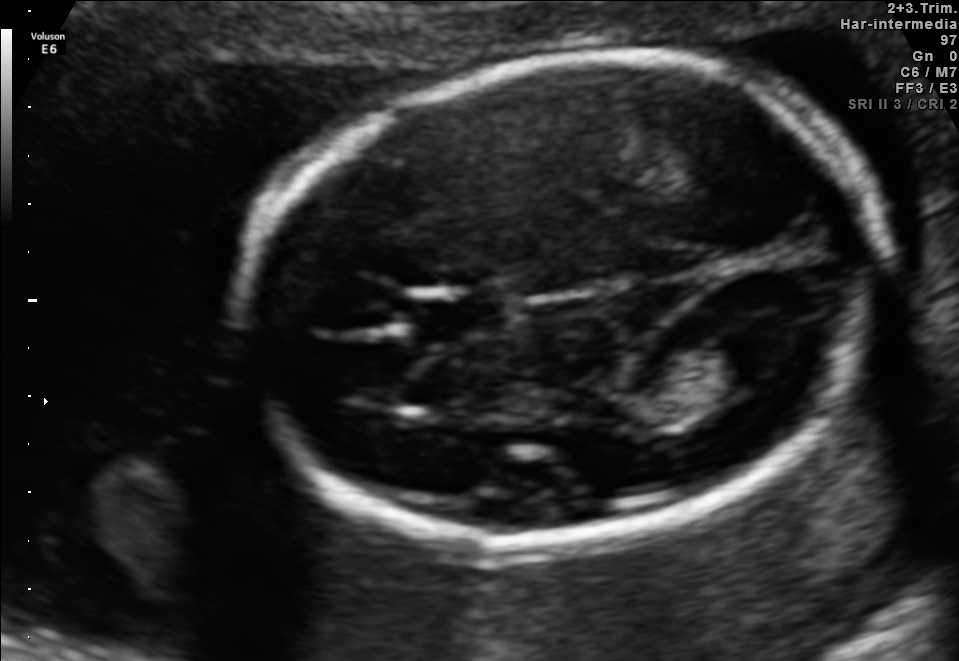
Fetal brain, trans-ventricular plane. Give [x1,y1,x2,y2] bounding boxes for each visible structure among: fetal head, CSP, LV.

Head: [235,49,896,564]
CSP: [407,287,521,345]
Lateral ventricle: [702,306,809,395]